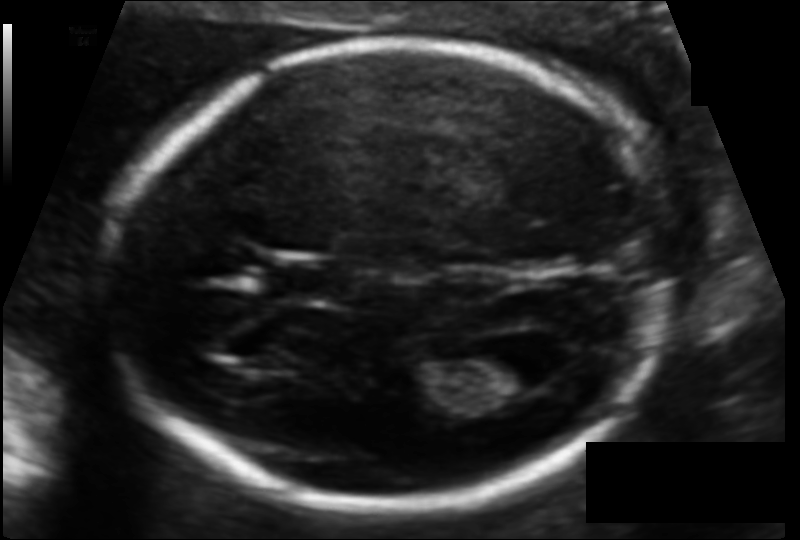
Measure the fetal head circumference shown in this ultrasound image. Image width: 82.6 mm.

Head circumference: 172.9 mm.